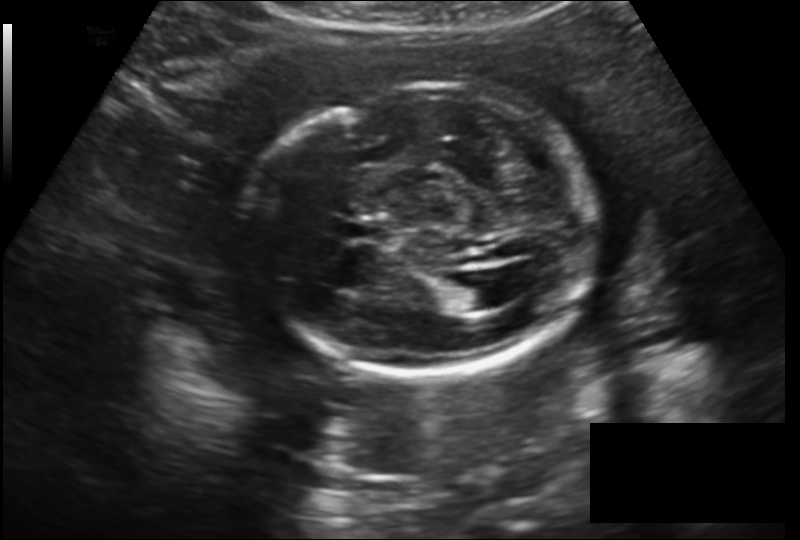
What is the fetal head circumference? Image width is 145.7 mm.

191.7 mm